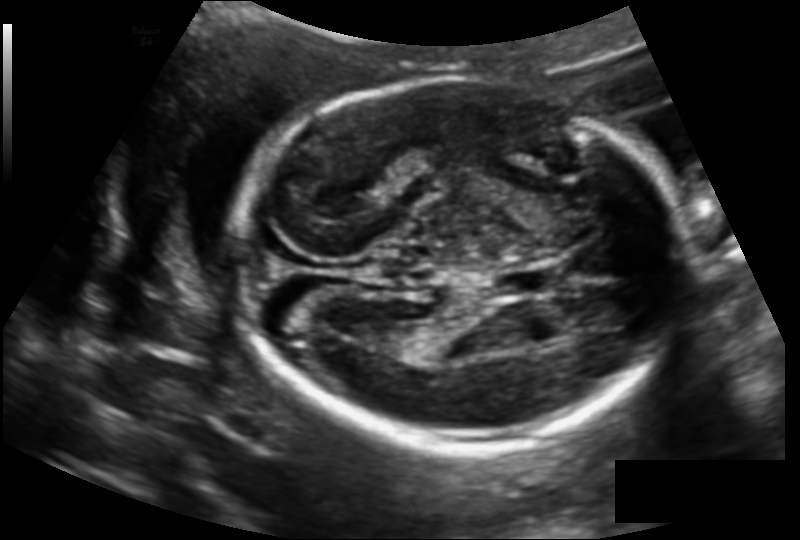
What is the fetal head circumference? Image width is 116.1 mm.

189.8 mm